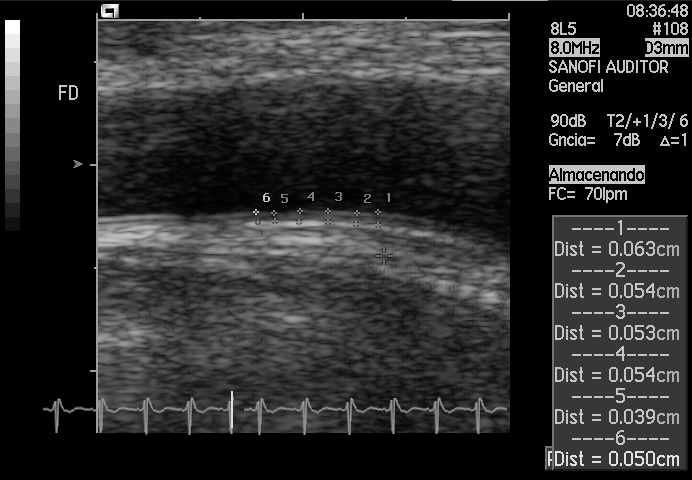
Classify this ultrasound image as one of these — fetal abdomen, fetal brain, fetal femur, fetal thorax, maternal cervix, or other. If it's fetal brain and one of the three standard brain planes (trans-thalamic, trans-cerebellum, trans-ventricular), name which.

Other